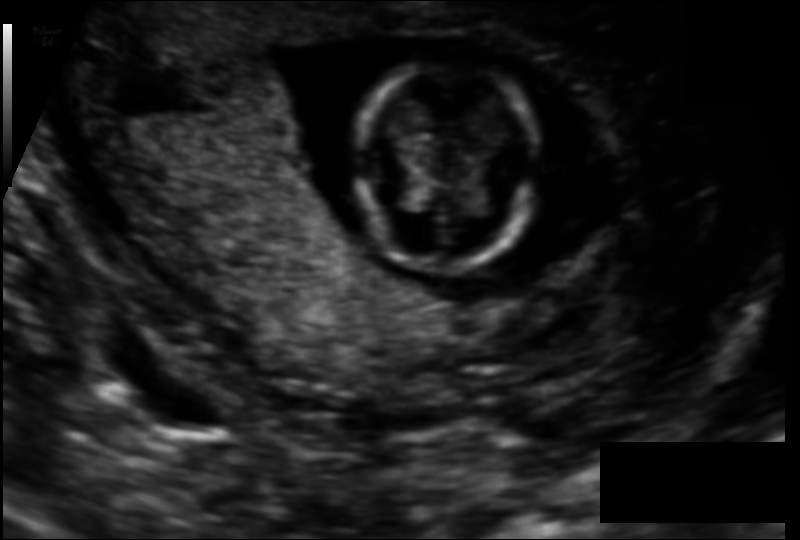
Fetal head ultrasound. Image width: 88.1 mm. Locate the fetal head.

Head: [355,61,538,271]